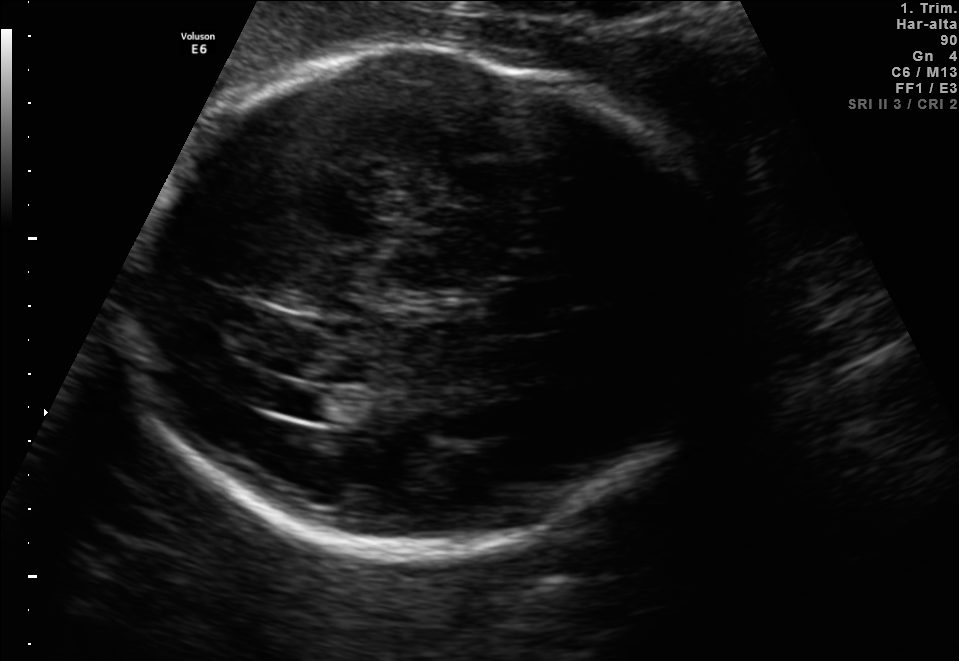
In this fetal brain, trans-ventricular plane, give the bounding box of the fetal head.

[135,44,740,565]